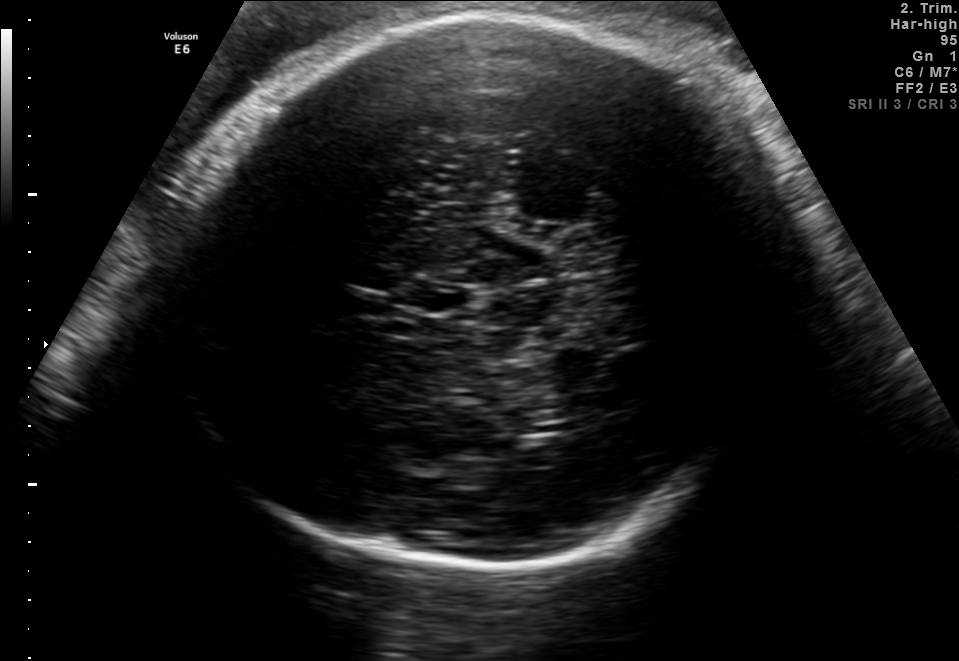
Fetal brain, trans-thalamic plane. Where is the cavum septum pellucidum?

CSP bounding box: [404,279,460,316]